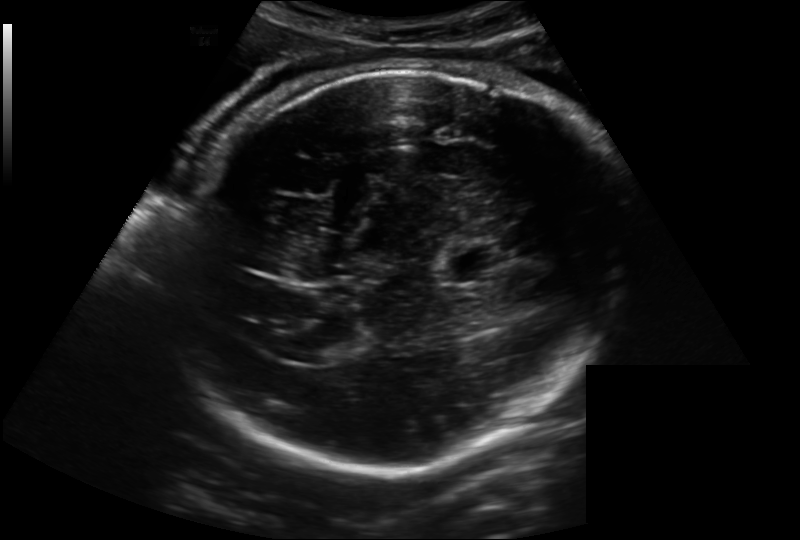
From this fetal ultrasound, estimate the head circumference (image width 177.2 mm).

Head circumference: 299.1 mm.